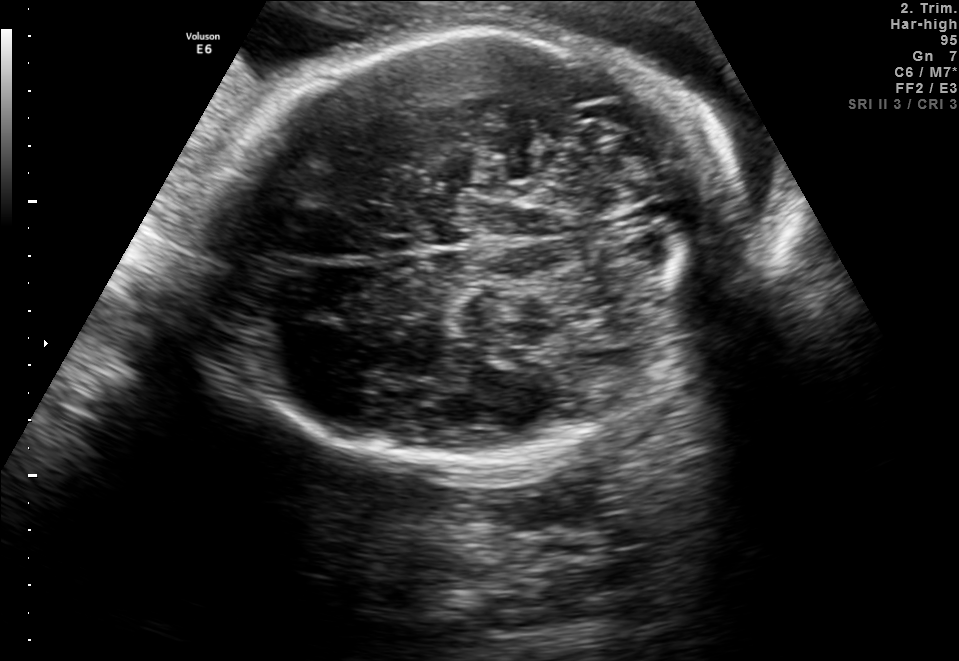
In this fetal brain, trans-cerebellum plane, give the bounding box of the fetal head.

[219,31,728,462]